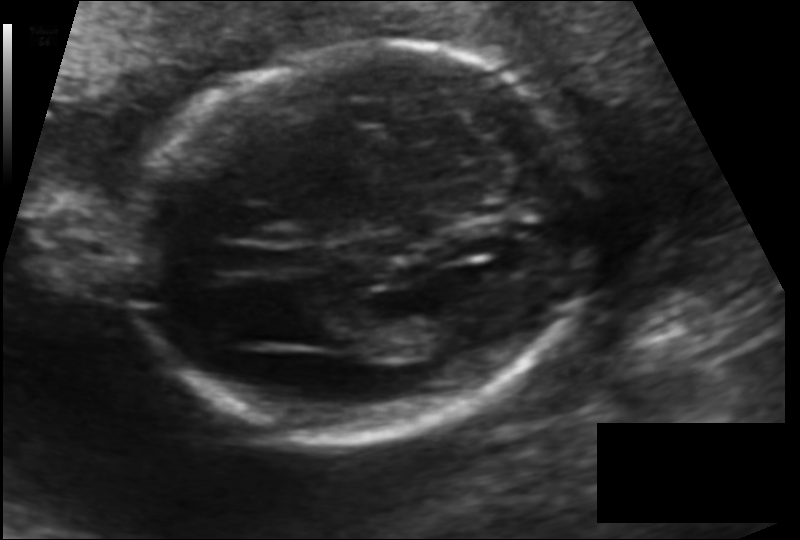
Measure the fetal head circumference shown in this ultrasound image. Image width: 96.4 mm.

Head circumference: 167.0 mm.